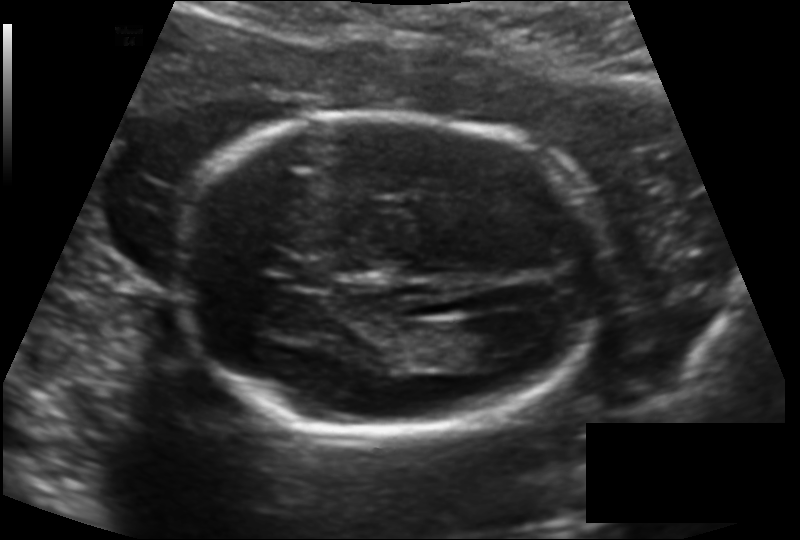
Fetal head ultrasound. Image width: 110.7 mm. Where is the cavum septum pellucidum?

CSP bounding box: [289,261,330,288]